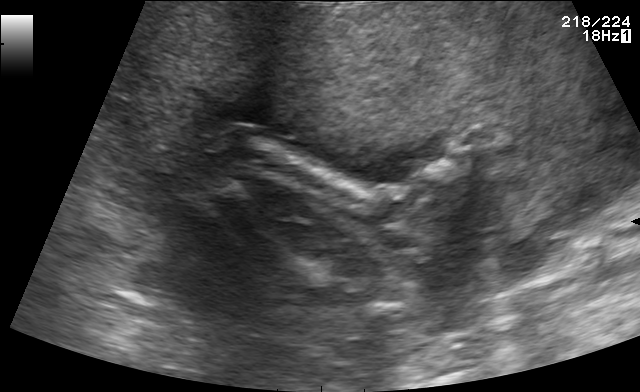
Identify the standard plane in this ultrasound image: fetal abdomen, fetal brain, fetal femur, fetal thorax, maternal cervix, or other. If it's fetal brain and one of the three standard brain planes (trans-thalamic, trans-cerebellum, trans-ventricular), name which.

Other